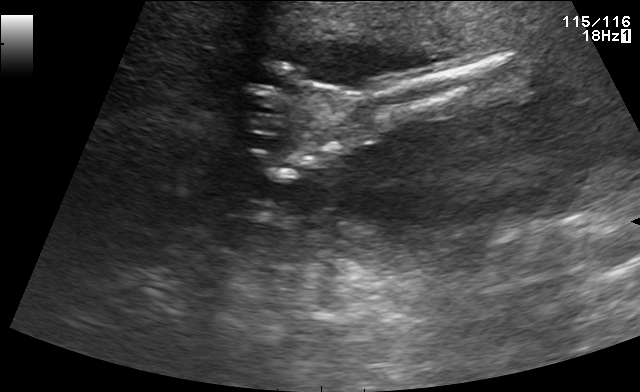
Identify the standard plane in this ultrasound image: fetal abdomen, fetal brain, fetal femur, fetal thorax, maternal cervix, or other. If it's fetal brain and one of the three standard brain planes (trans-thalamic, trans-cerebellum, trans-ventricular), name which.

Other